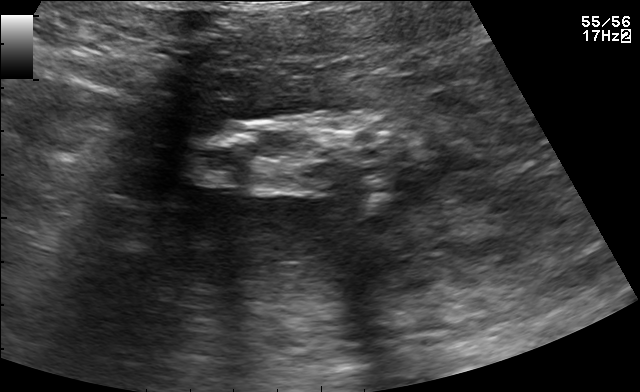
Classify this ultrasound image as one of these — fetal abdomen, fetal brain, fetal femur, fetal thorax, maternal cervix, or other. If it's fetal brain and one of the three standard brain planes (trans-thalamic, trans-cerebellum, trans-ventricular), name which.

Other